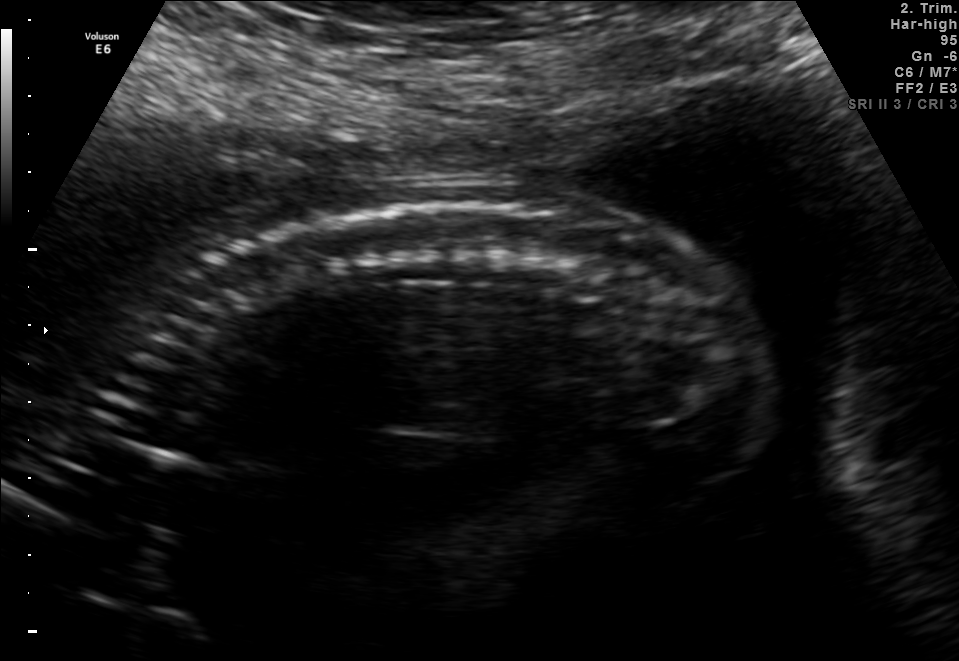
Identify the standard plane in this ultrasound image: fetal abdomen, fetal brain, fetal femur, fetal thorax, maternal cervix, or other. If it's fetal brain and one of the three standard brain planes (trans-thalamic, trans-cerebellum, trans-ventricular), name which.

Other